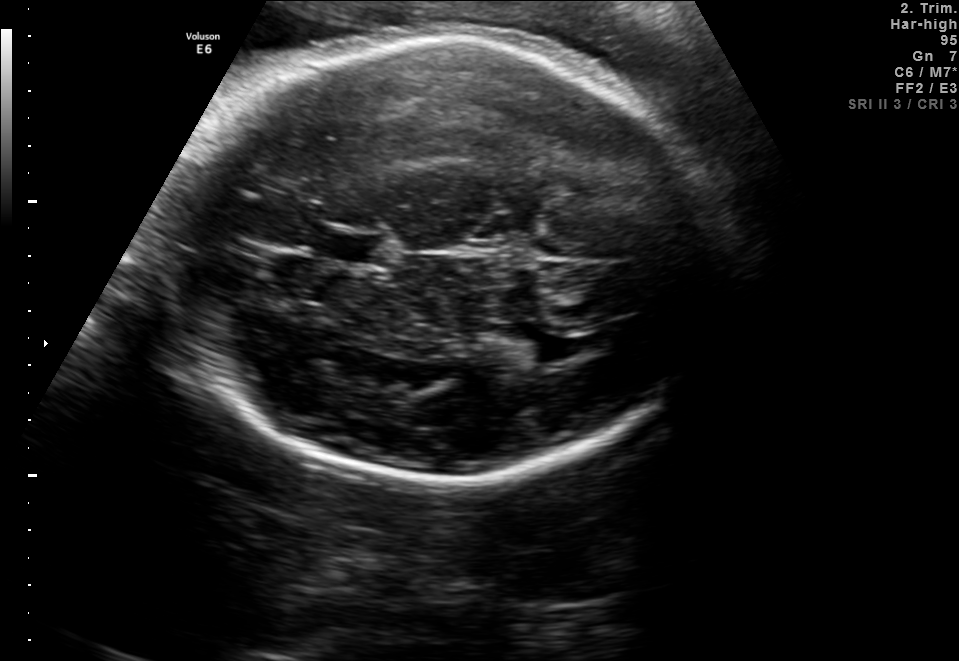
Fetal brain, trans-thalamic plane. Where is the lateral ventricle?

Lateral ventricle bounding box: [496,330,561,365]